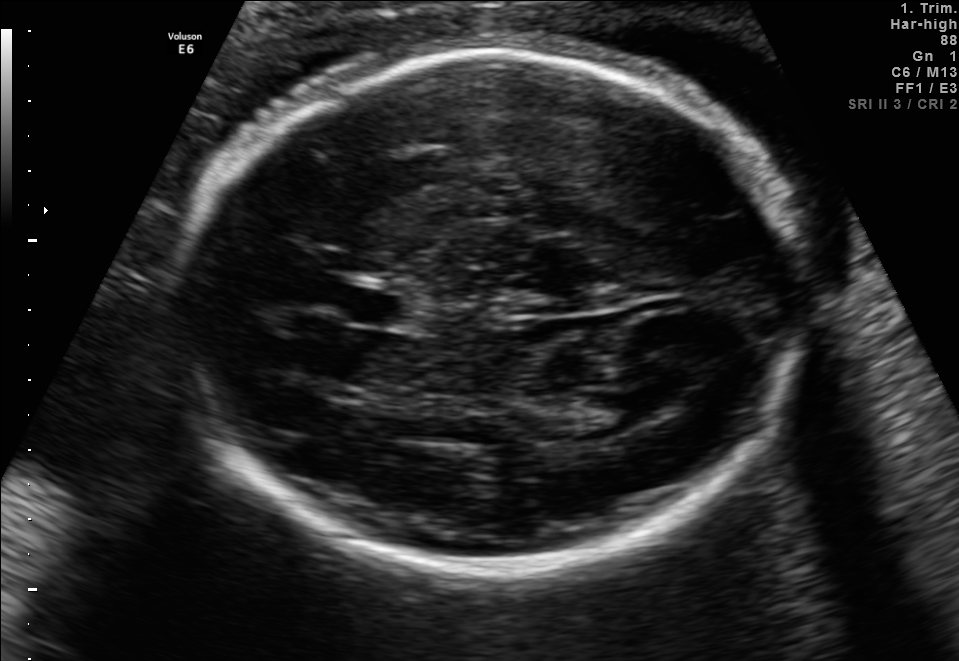
Fetal brain, trans-thalamic plane. Locate the cavum septum pellucidum.

CSP: [343,286,411,328]